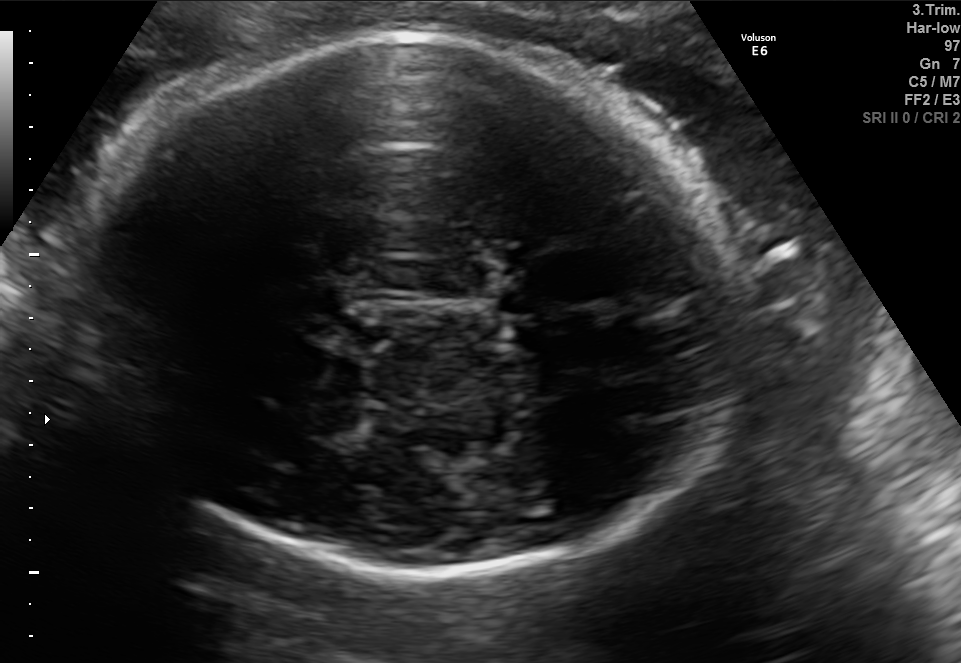
In this fetal brain, trans-thalamic plane, give bounding boxes for the head outline, cavum septum pellucidum (CSP), and lateral ventricle (LV), where visible.

Head: [80,37,735,578]